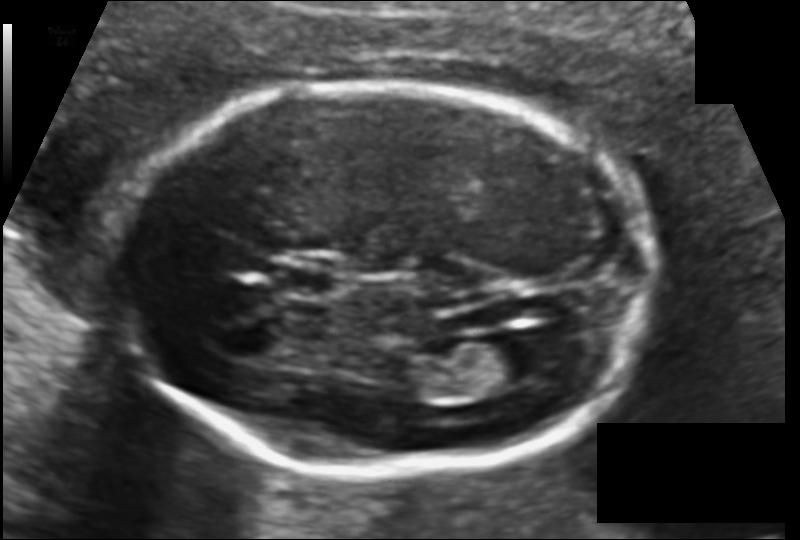
Fetal head ultrasound. Image width: 90.6 mm. Locate the fetal head and, if visible, the cavum septum pellucidum (CSP) and lateral ventricle (LV). Give bounding boxes as [x1,y1,x2,y2].

Head: [122,84,657,474]
CSP: [281,265,337,300]
Lateral ventricle: [476,330,562,389]